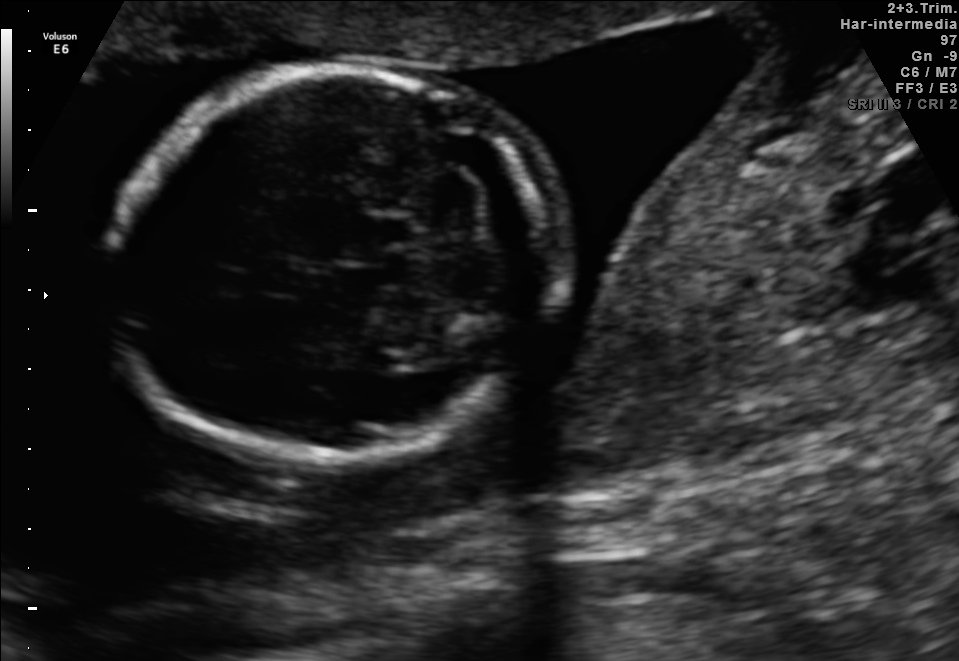
Fetal brain, trans-cerebellum plane. Where is the fetal head?

Head bounding box: [111,67,548,464]